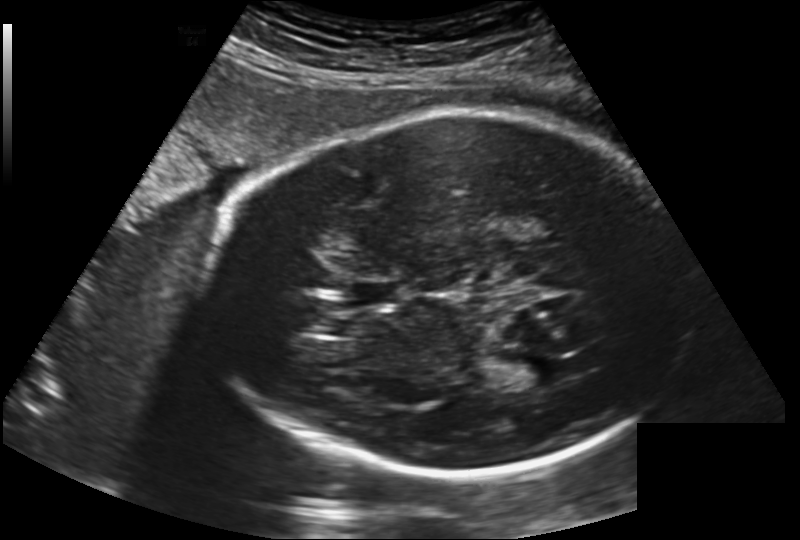
Estimate the fetal head circumference from this 2D ultrasound. Image width: 161.7 mm.

Head circumference: 277.6 mm.